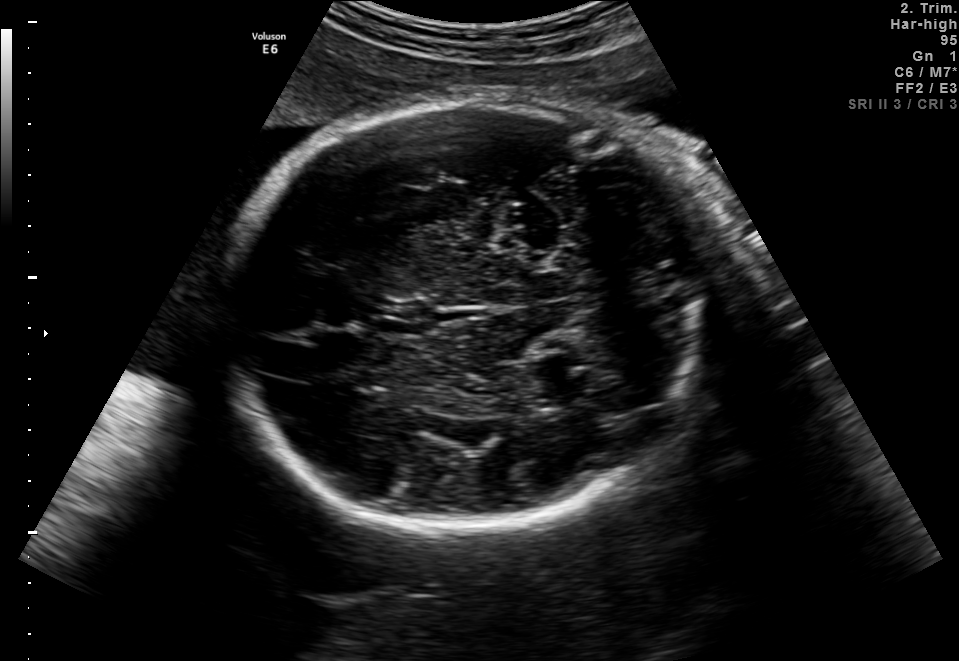
In this fetal brain, trans-thalamic plane, give bounding boxes for the head outline, cavum septum pellucidum (CSP), and lateral ventricle (LV), where visible.

Head: [223,98,712,531]